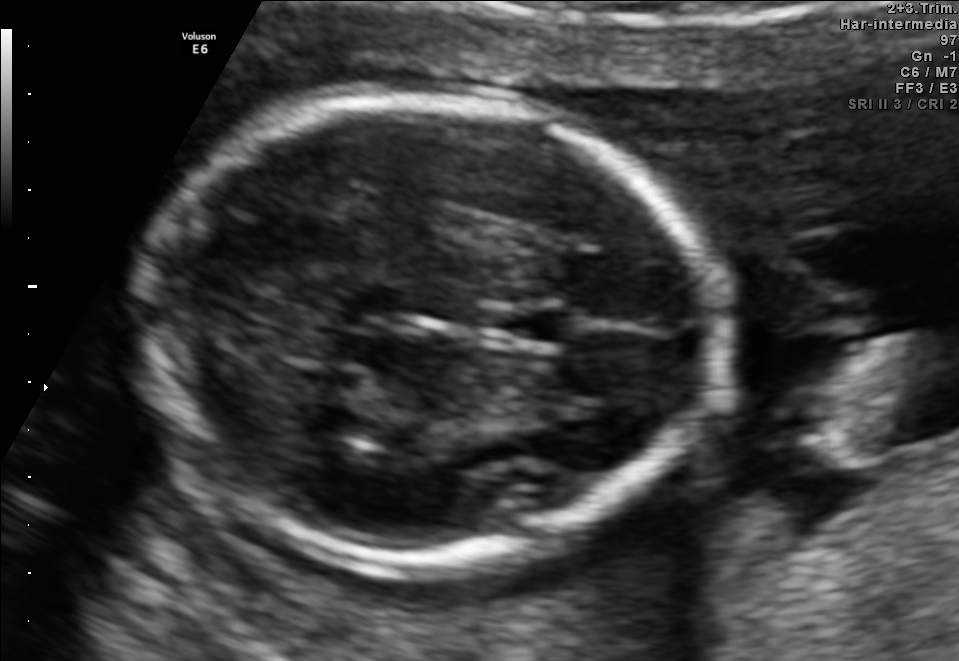
Fetal brain, trans-thalamic plane. Where is the fetal head?

Head bounding box: [139,98,724,567]